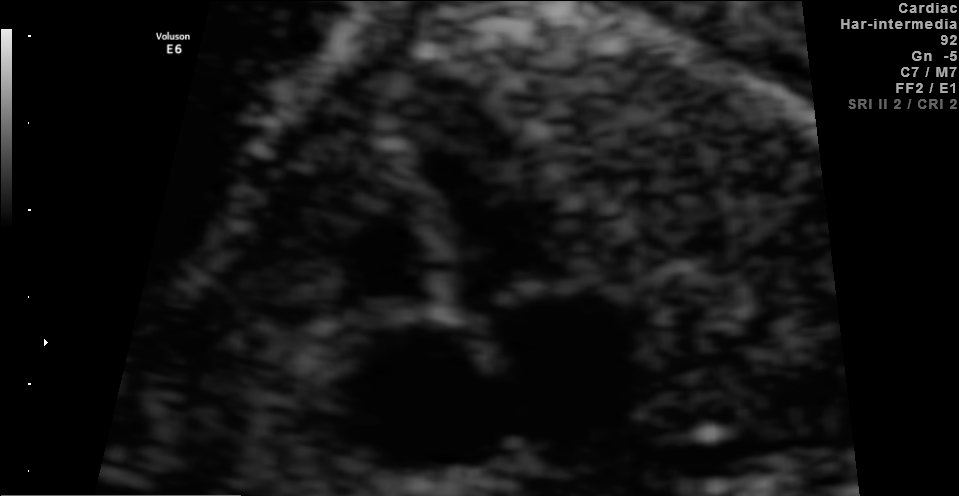
Which standard ultrasound plane is shown: fetal abdomen, fetal brain, fetal femur, fetal thorax, maternal cervix, or other? If it's fetal brain and one of the three standard brain planes (trans-thalamic, trans-cerebellum, trans-ventricular), name which.

Fetal thorax